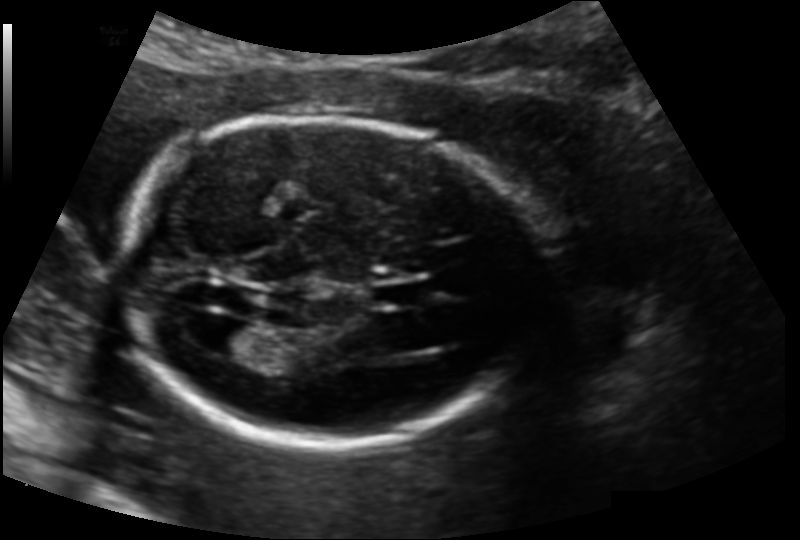
Fetal head ultrasound. Image width: 111.6 mm. Locate the lateral ventricle.

Lateral ventricle: [201,315,269,363]